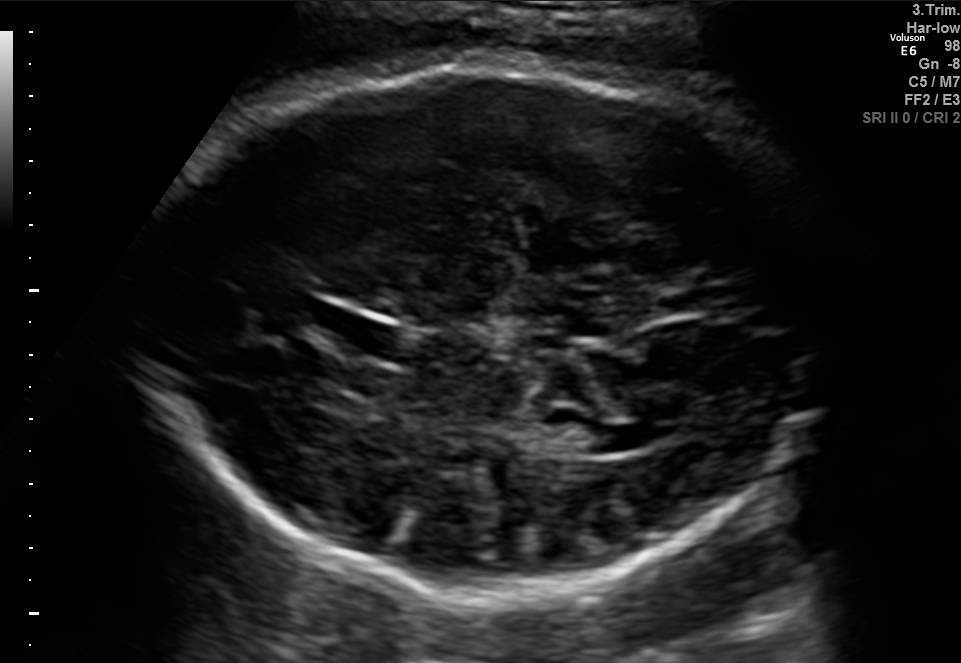
Fetal brain, trans-thalamic plane. Locate the fetal head and, if visible, the cavum septum pellucidum (CSP) and lateral ventricle (LV). Give bounding boxes as [x1,y1,x2,y2].

Head: [131,70,830,589]
CSP: [328,309,419,369]
Lateral ventricle: [535,420,618,454]